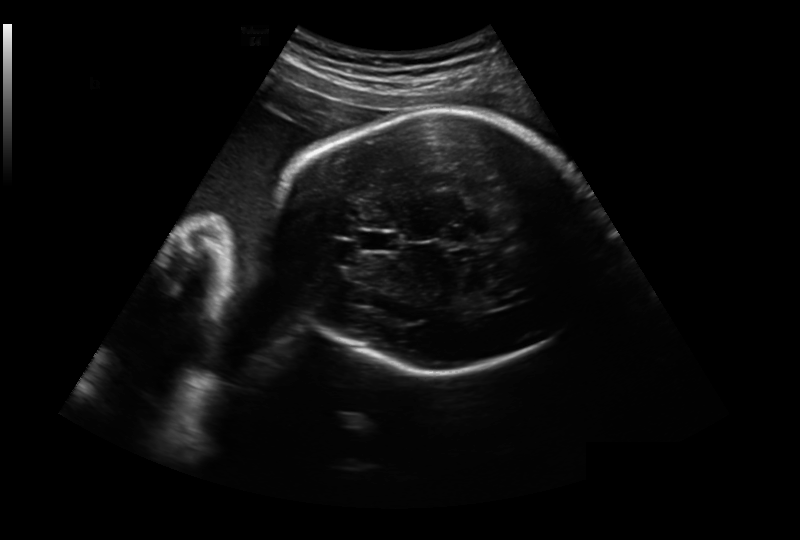
Fetal head ultrasound. Image width: 224.7 mm. Locate the fetal head and, if visible, the cavum septum pellucidum (CSP) and lateral ventricle (LV). Give bounding boxes as [x1,y1,x2,y2].

Head: [274,110,602,373]
CSP: [357,228,402,255]